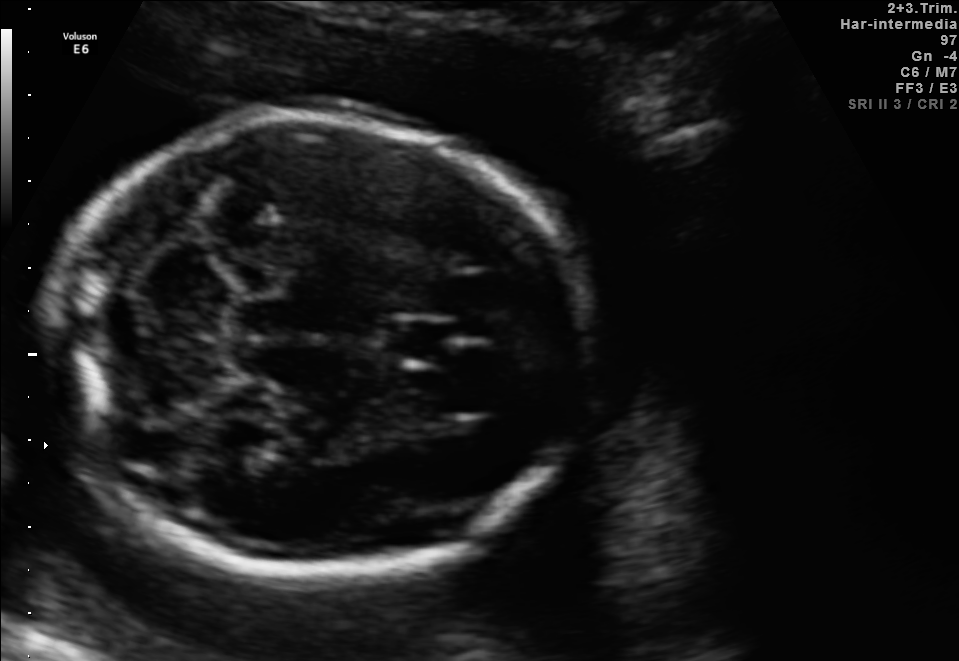
Fetal brain, trans-cerebellum plane. Locate the cavum septum pellucidum.

CSP: [382,316,451,366]